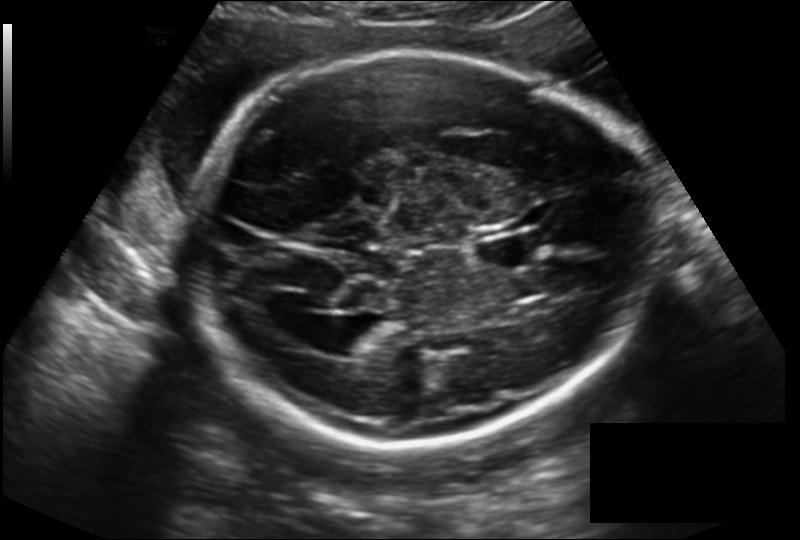
Estimate the fetal head circumference from this 2D ultrasound. Image width: 155.0 mm.

Head circumference: 270.3 mm.